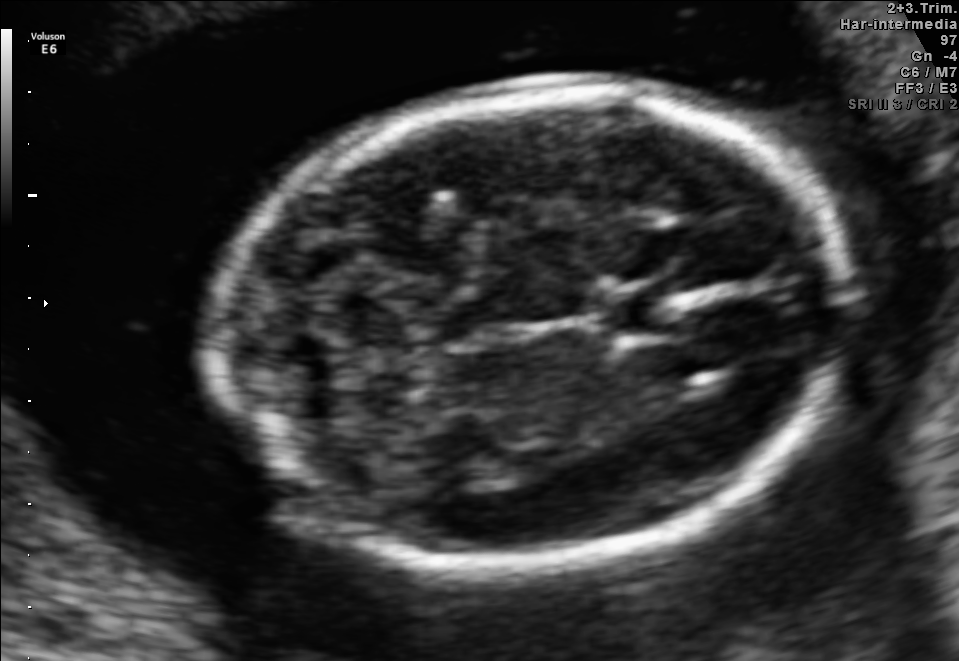
Which standard ultrasound plane is shown: fetal abdomen, fetal brain, fetal femur, fetal thorax, maternal cervix, or other? If it's fetal brain and one of the three standard brain planes (trans-thalamic, trans-cerebellum, trans-ventricular), name which.

Fetal brain (trans-cerebellum plane)